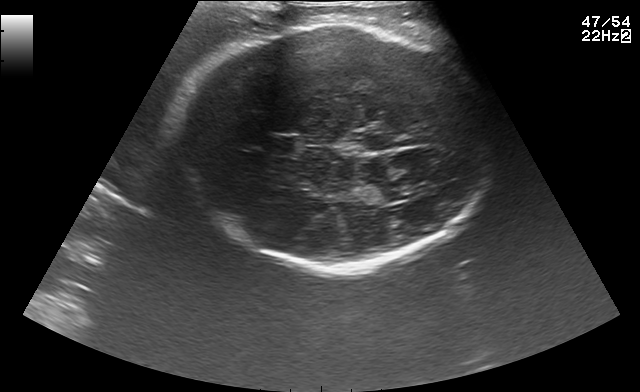
Fetal brain, trans-thalamic plane. Locate the fetal head and, if visible, the cavum septum pellucidum (CSP) and lateral ventricle (LV). Give bounding boxes as [x1,y1,x2,y2].

Head: [177,23,487,267]
CSP: [266,136,295,153]
Lateral ventricle: [356,175,412,209]